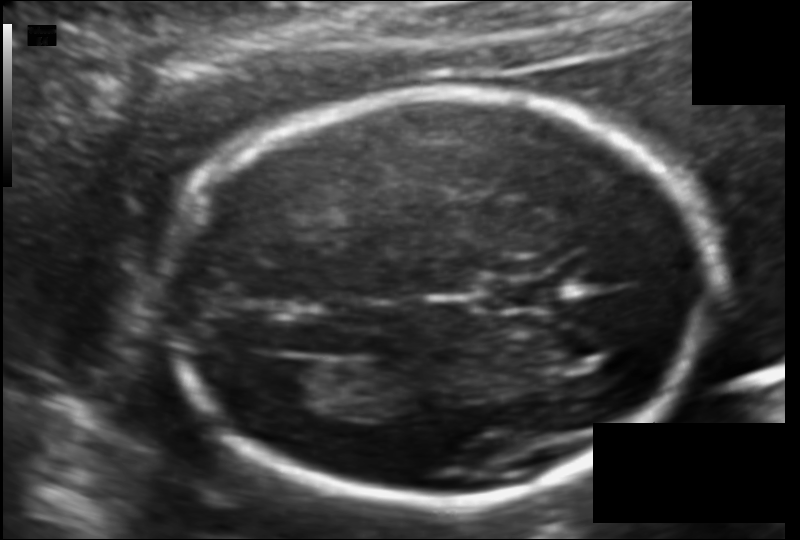
Fetal head ultrasound. Image width: 88.5 mm. Locate the lateral ventricle.

Lateral ventricle: [248,354,335,406]